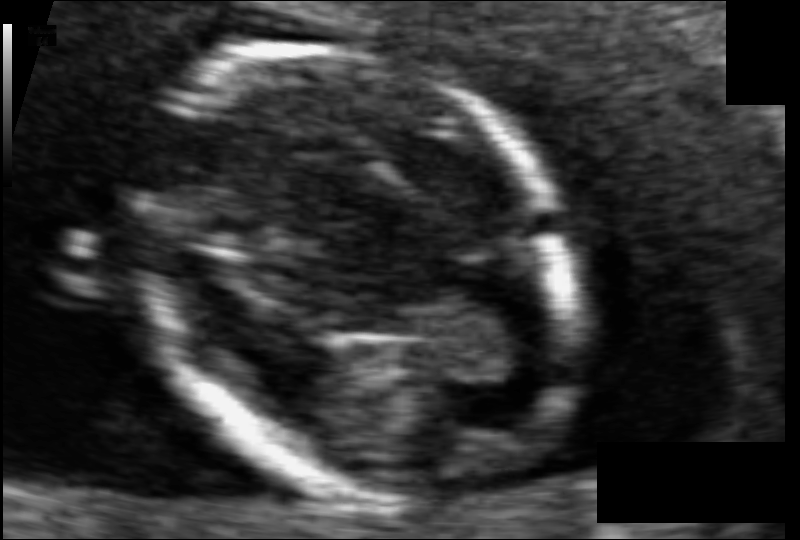
Fetal head ultrasound. Image width: 48.9 mm. Locate the fetal head.

Head: [137,47,568,498]